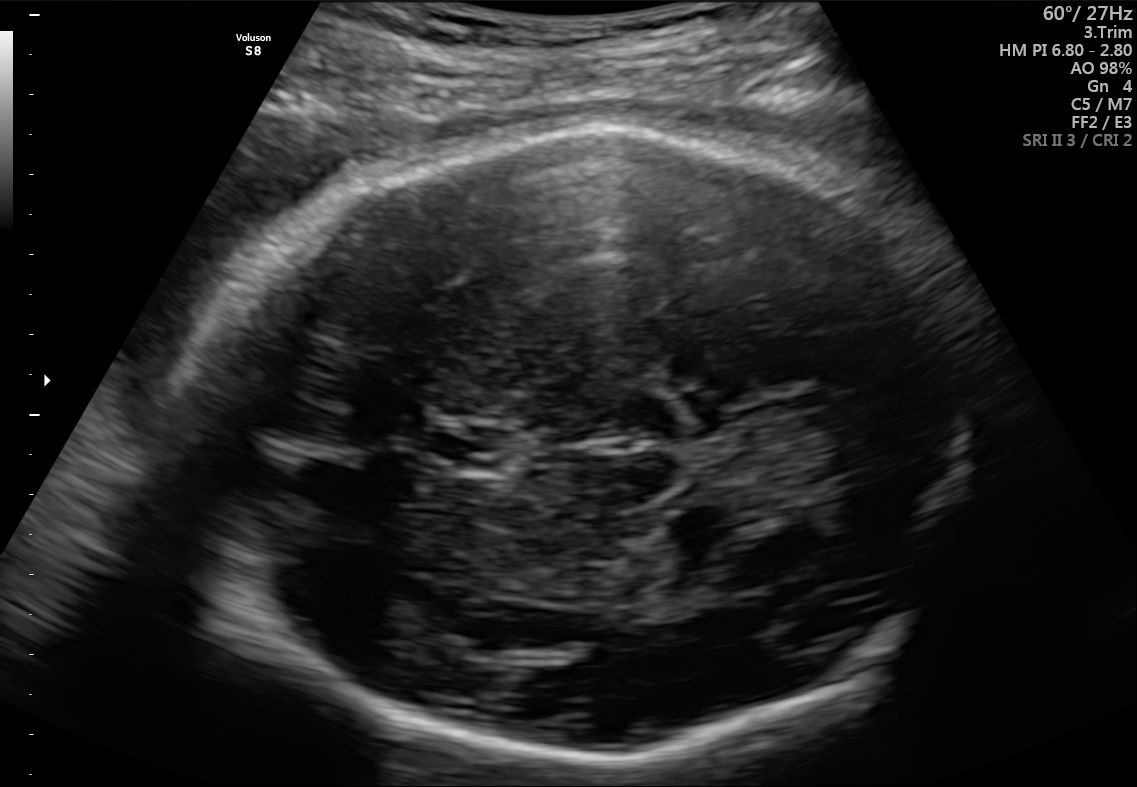
Fetal brain, trans-thalamic plane. Locate the fetal head.

Head: [192,126,971,768]